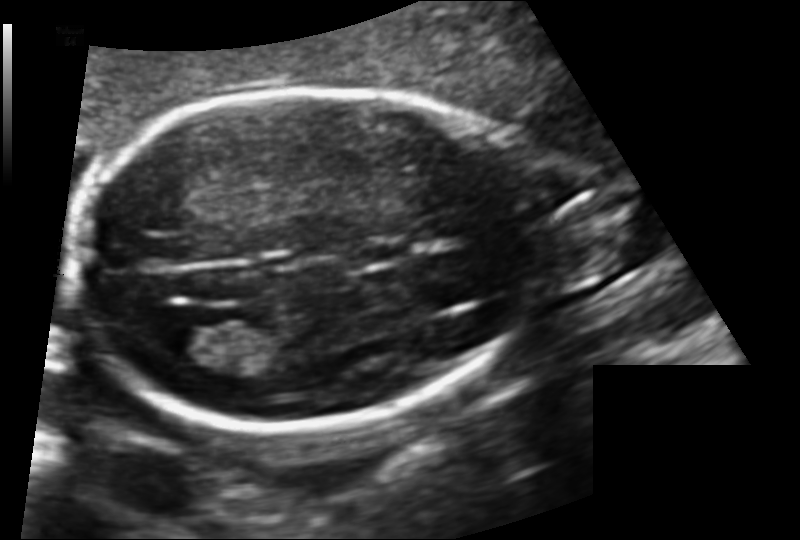
What is the fetal head circumference? Image width is 102.4 mm.

170.6 mm